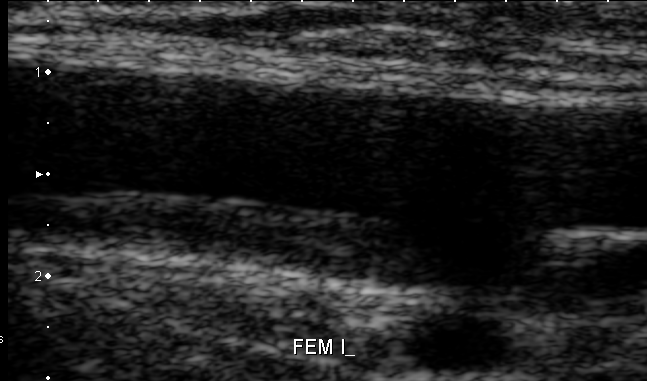
Identify the standard plane in this ultrasound image: fetal abdomen, fetal brain, fetal femur, fetal thorax, maternal cervix, or other. If it's fetal brain and one of the three standard brain planes (trans-thalamic, trans-cerebellum, trans-ventricular), name which.

Other